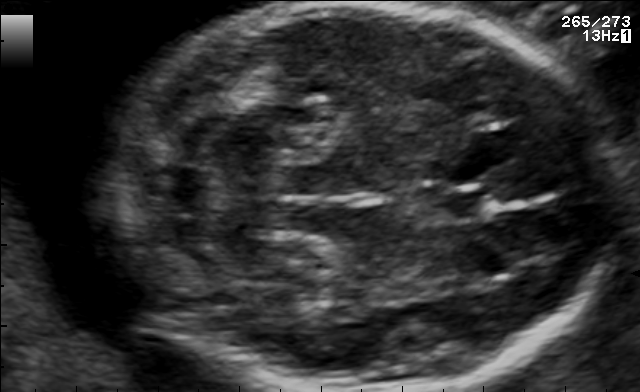
In this fetal brain, trans-cerebellum plane, give the bounding box of the fetal head.

[105,3,618,390]